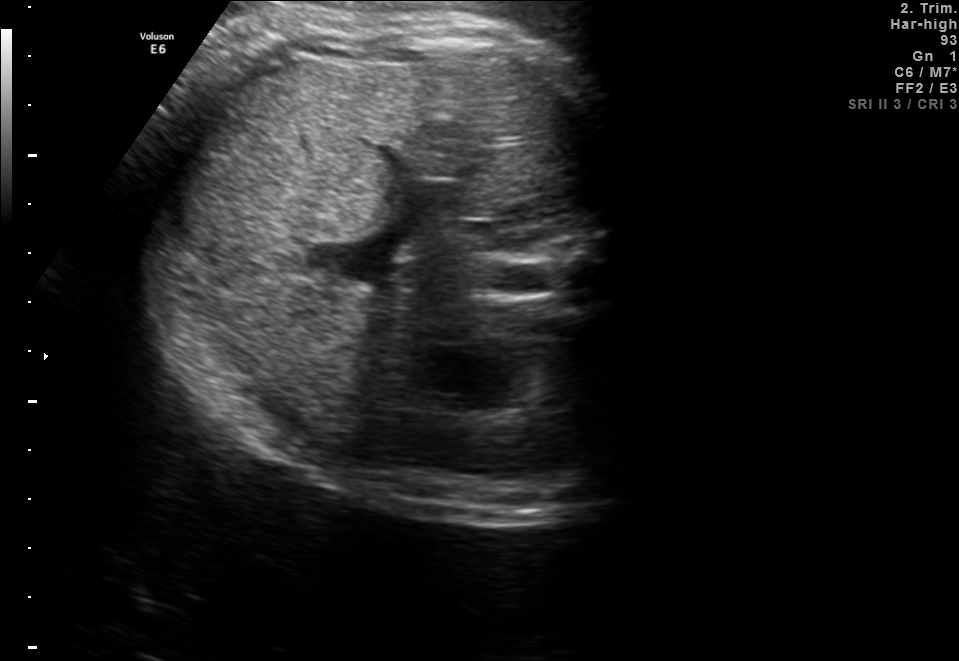
Identify the standard plane in this ultrasound image: fetal abdomen, fetal brain, fetal femur, fetal thorax, maternal cervix, or other. If it's fetal brain and one of the three standard brain planes (trans-thalamic, trans-cerebellum, trans-ventricular), name which.

Fetal abdomen